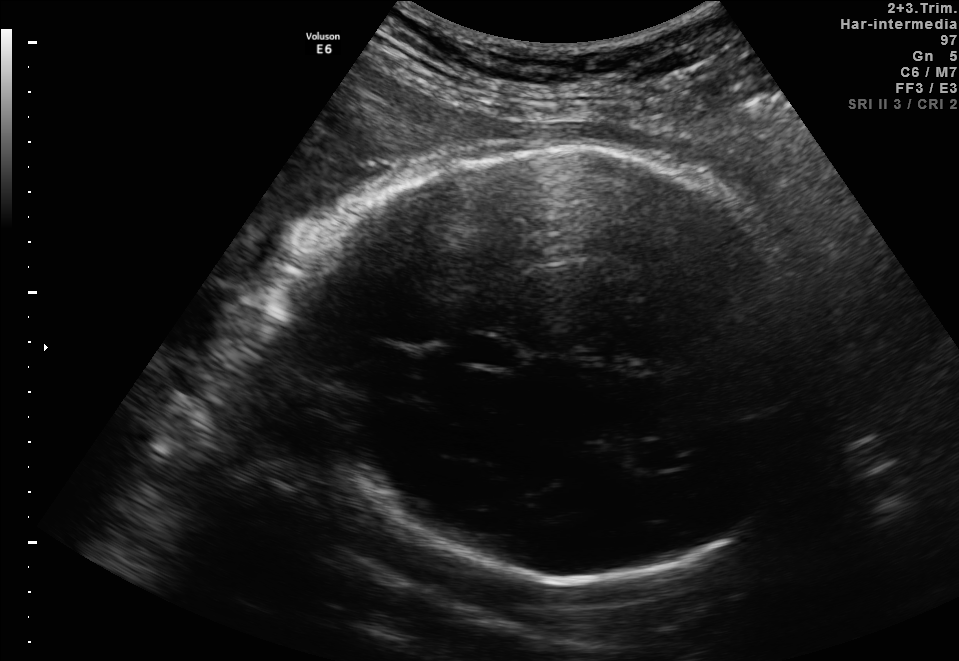
Fetal brain, trans-thalamic plane. Locate the fetal head.

Head: [276,144,841,581]